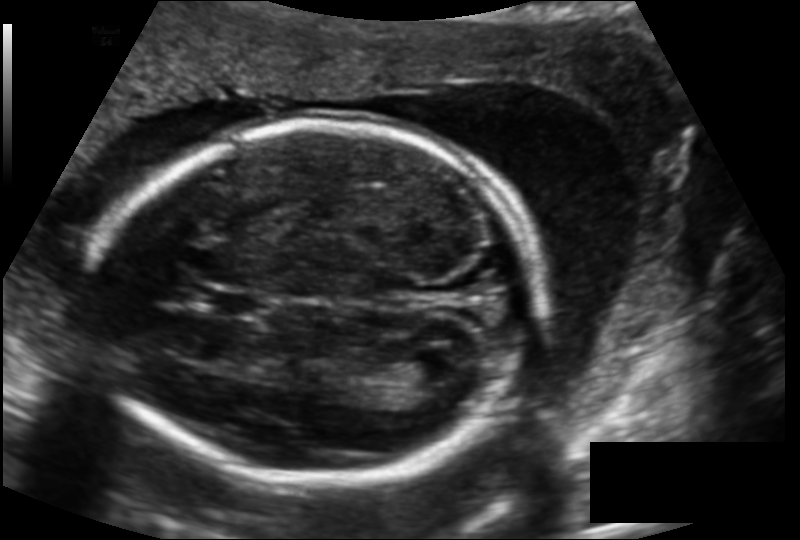
In this fetal head ultrasound, give bounding boxes for the head outline, cavum septum pellucidum (CSP), and lateral ventricle (LV), where visible. Image width: 114.6 mm.

Head: [93,122,535,485]
CSP: [203,287,266,319]
Lateral ventricle: [389,341,460,397]